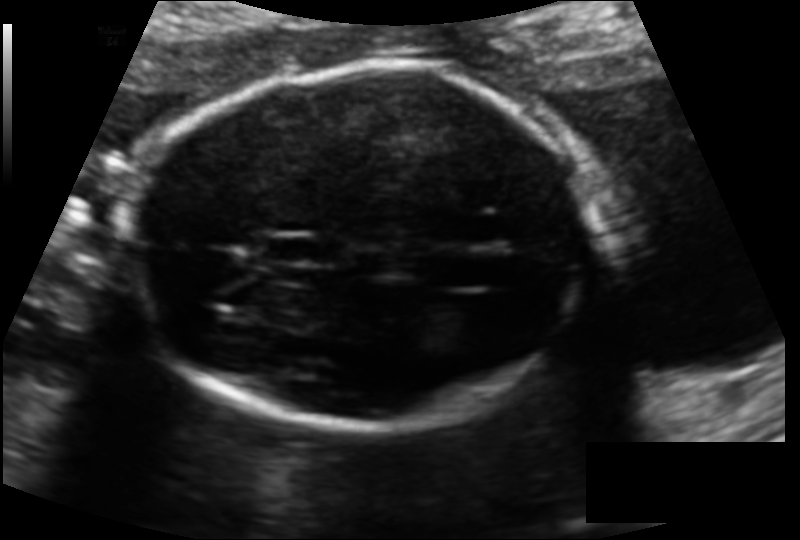
Estimate the fetal head circumference from this 2D ultrasound.

Head circumference: 168.3 mm (image width 101.0 mm).